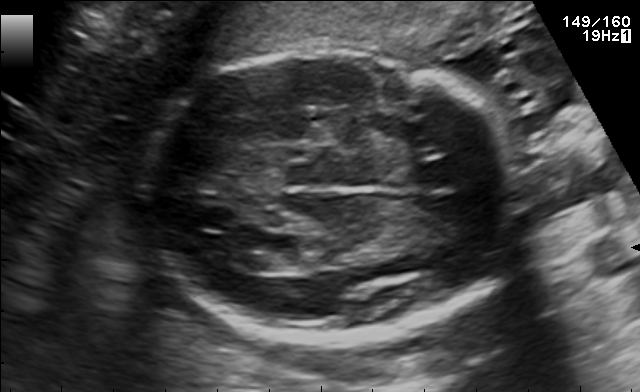
In this fetal brain, trans-ventricular plane, give bounding boxes for the head outline, cavum septum pellucidum (CSP), and lateral ventricle (LV), where visible.

Head: [128,42,537,350]